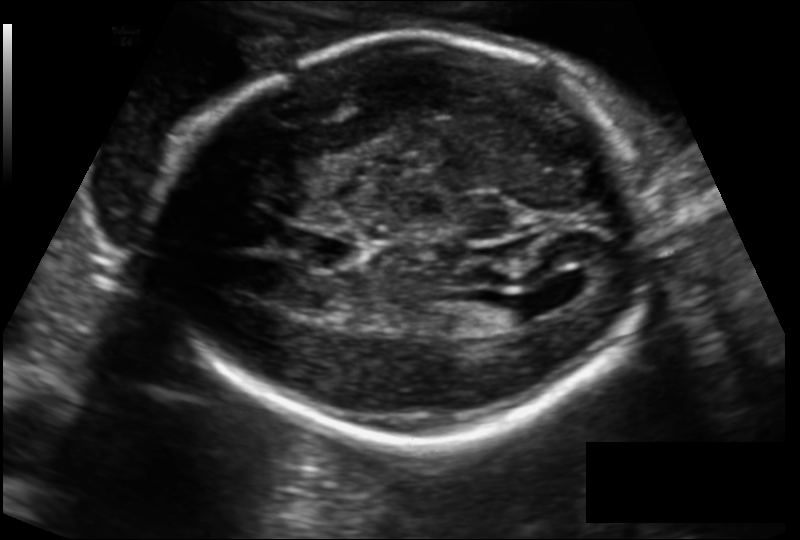
In this fetal head ultrasound, give bounding boxes for the head outline, cavum septum pellucidum (CSP), and lateral ventricle (LV), where visible. Image width: 119.5 mm.

Head: [154,35,659,440]
CSP: [296,229,362,275]
Lateral ventricle: [470,292,532,333]